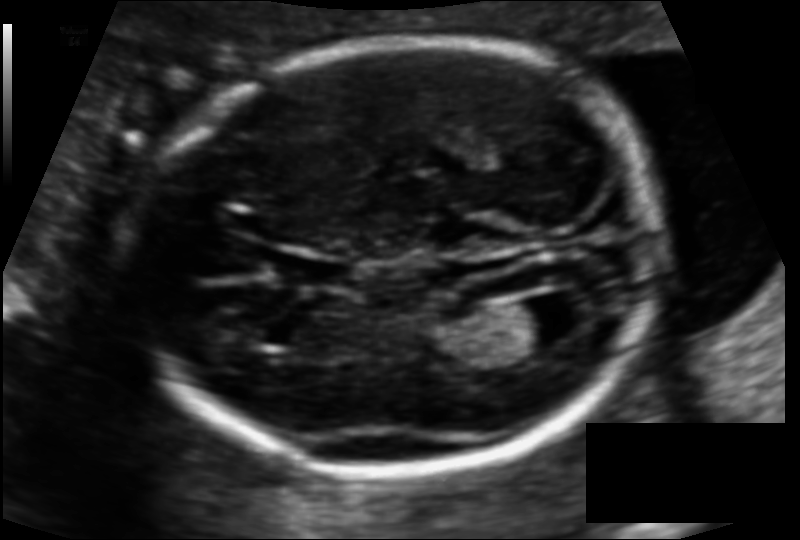
In this fetal head ultrasound, give the bounding box of the fetal head. Image width: 88.1 mm.

[138,40,662,471]